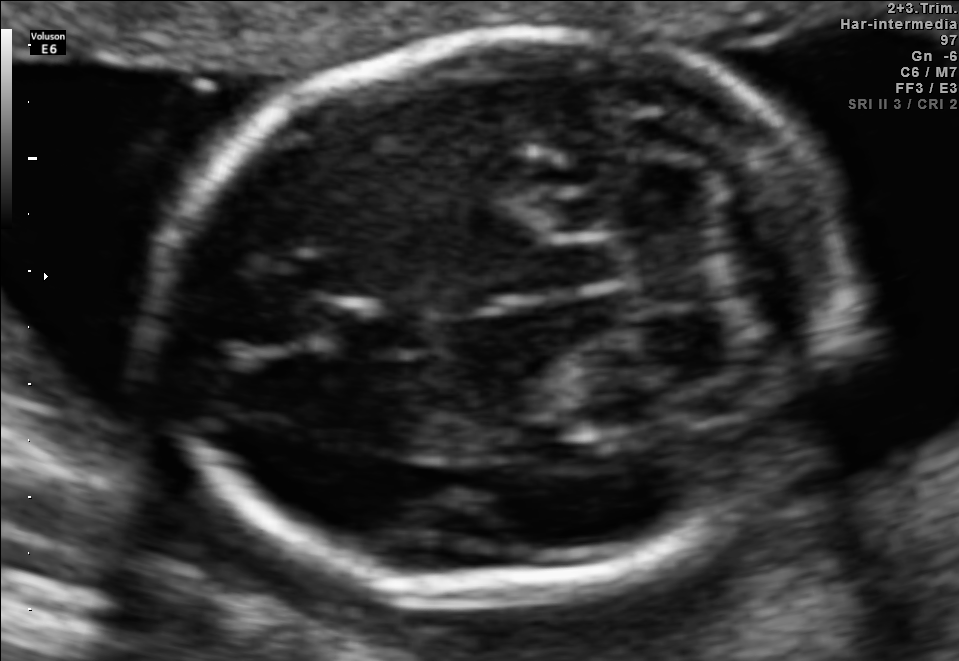
Fetal brain, trans-cerebellum plane. Where is the cavum septum pellucidum?

CSP bounding box: [325,306,430,356]